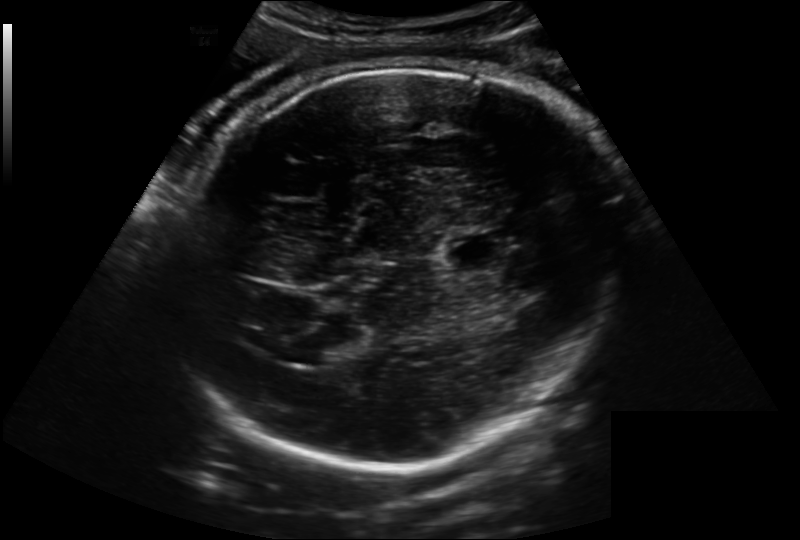
Fetal head ultrasound. Image width: 177.3 mm. Where is the fetal head?

Head bounding box: [171,63,626,467]